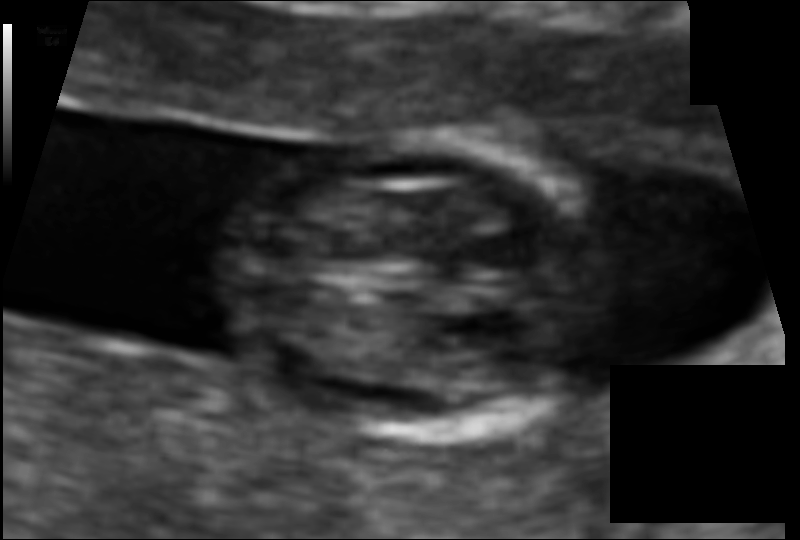
From this fetal ultrasound, estimate the head circumference (image width 53.7 mm).

Head circumference: 76.8 mm.